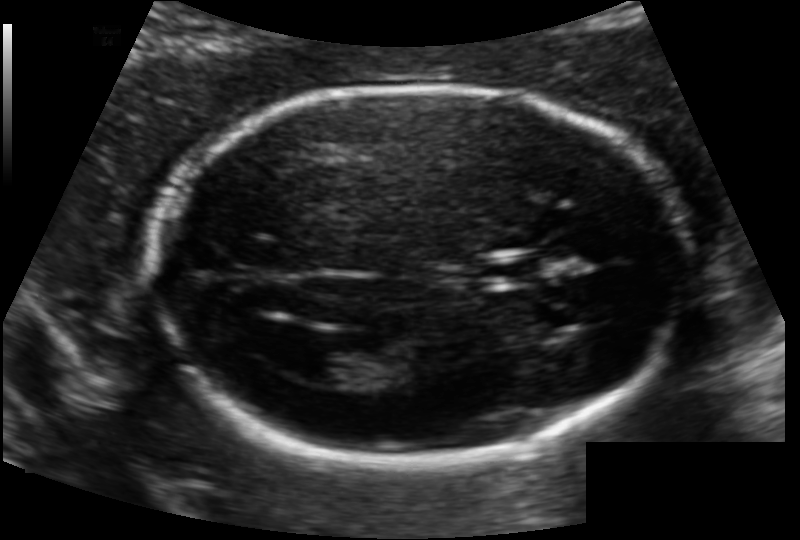
Estimate the fetal head circumference from this 2D ultrasound.

Head circumference: 173.7 mm (image width 94.1 mm).